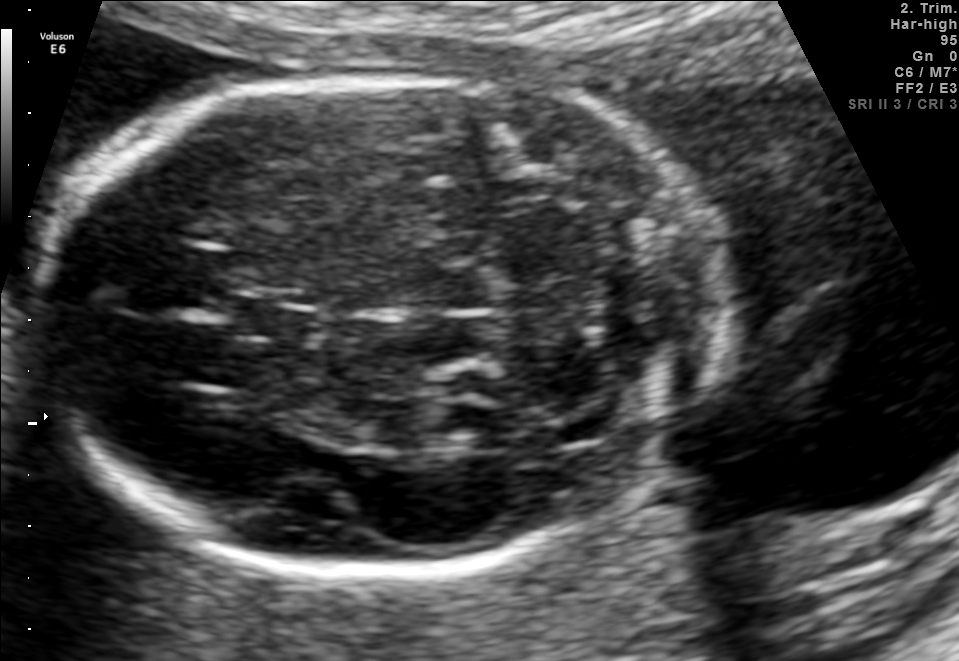
In this fetal brain, trans-cerebellum plane, give the bounding box of the cavum septum pellucidum.

[232,295,321,345]